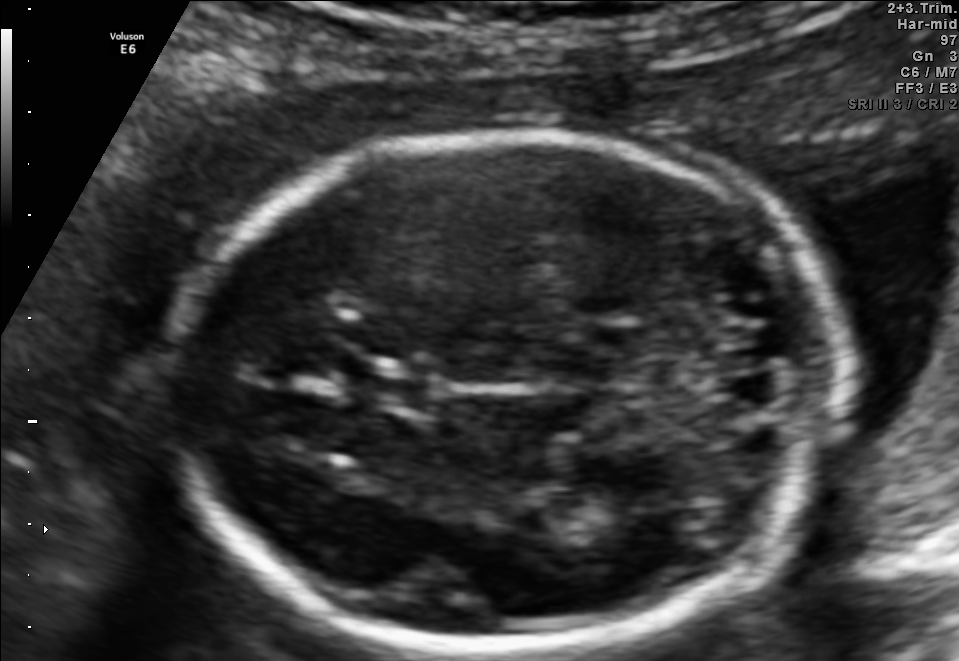
In this fetal brain, trans-thalamic plane, give the bounding box of the cavum septum pellucidum.

[353,366,438,413]